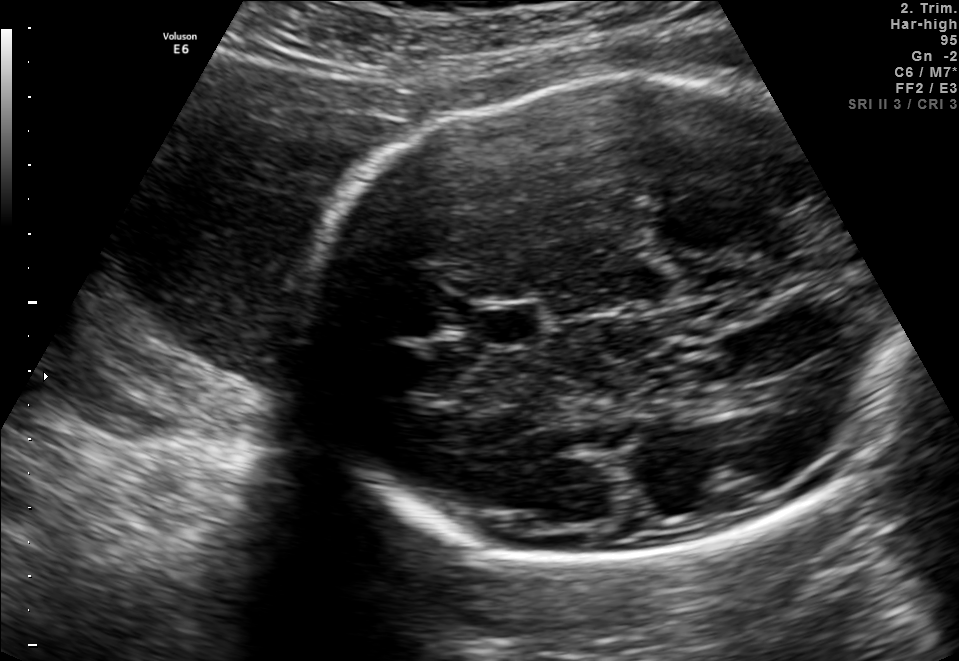
Identify the standard plane in this ultrasound image: fetal abdomen, fetal brain, fetal femur, fetal thorax, maternal cervix, or other. If it's fetal brain and one of the three standard brain planes (trans-thalamic, trans-cerebellum, trans-ventricular), name which.

Fetal brain (trans-thalamic plane)